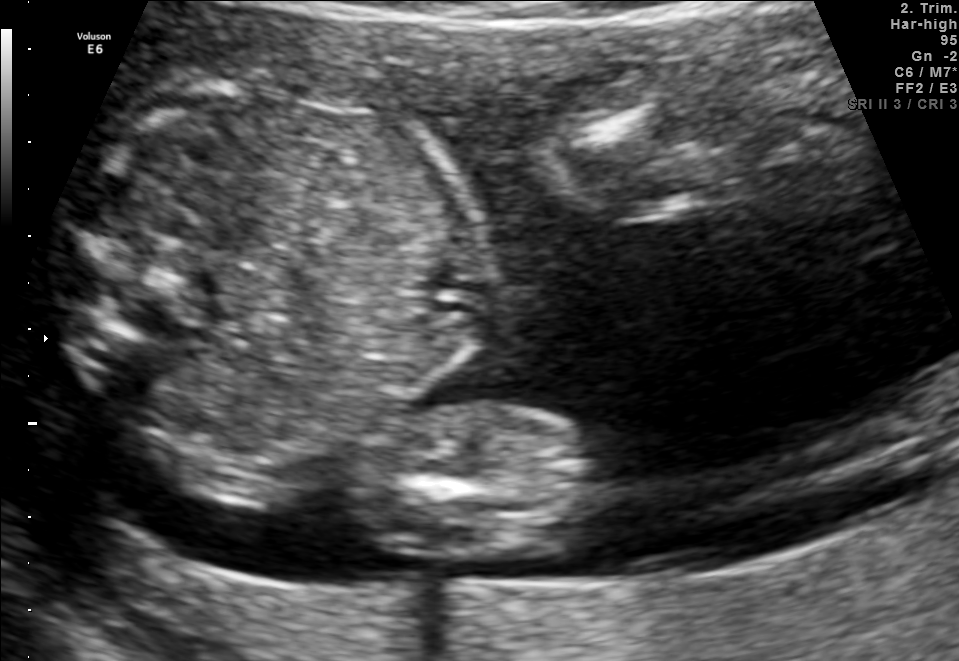
This is a 2D ultrasound frame. Does it show fetal abdomen, fetal brain, fetal femur, fetal thorax, maternal cervix, or other? If it's fetal brain and one of the three standard brain planes (trans-thalamic, trans-cerebellum, trans-ventricular), name which.

Other